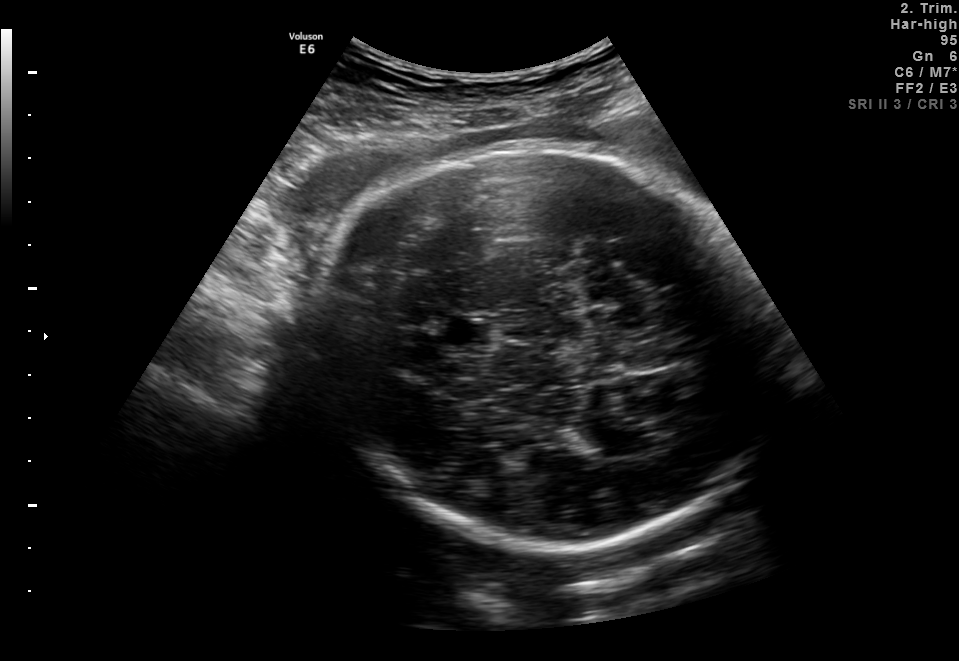
Fetal brain, trans-thalamic plane. Where is the fetal head?

Head bounding box: [313,139,764,556]